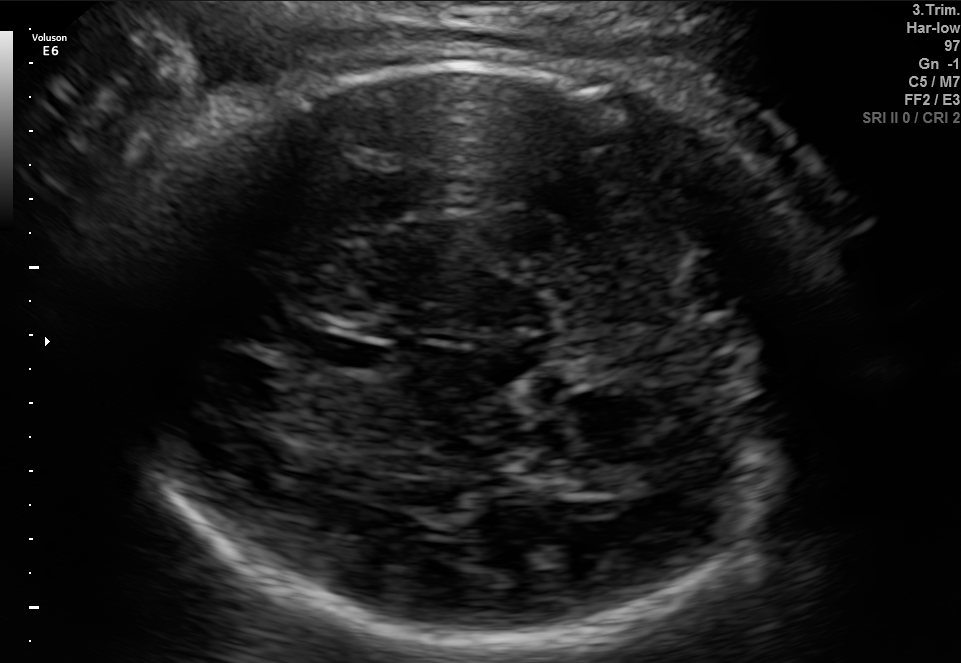
In this fetal brain, trans-thalamic plane, give bounding boxes for the head outline, cavum septum pellucidum (CSP), and lateral ventricle (LV), where visible.

Head: [107,60,824,655]
CSP: [306,332,392,375]